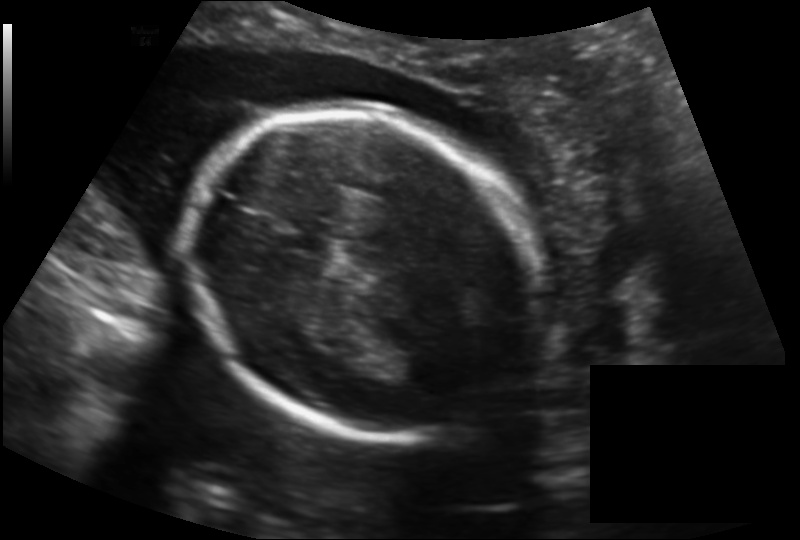
What is the fetal head circumference? Image width is 131.3 mm.

180.1 mm